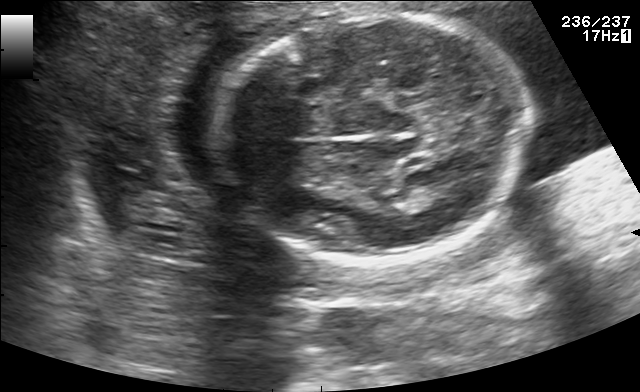
Fetal brain, trans-thalamic plane. Give [x1,y1,x2,y2] bounding boxes for each visible structure among: fetal head, CSP, LV.

Head: [214,10,532,263]
Lateral ventricle: [404,171,463,214]